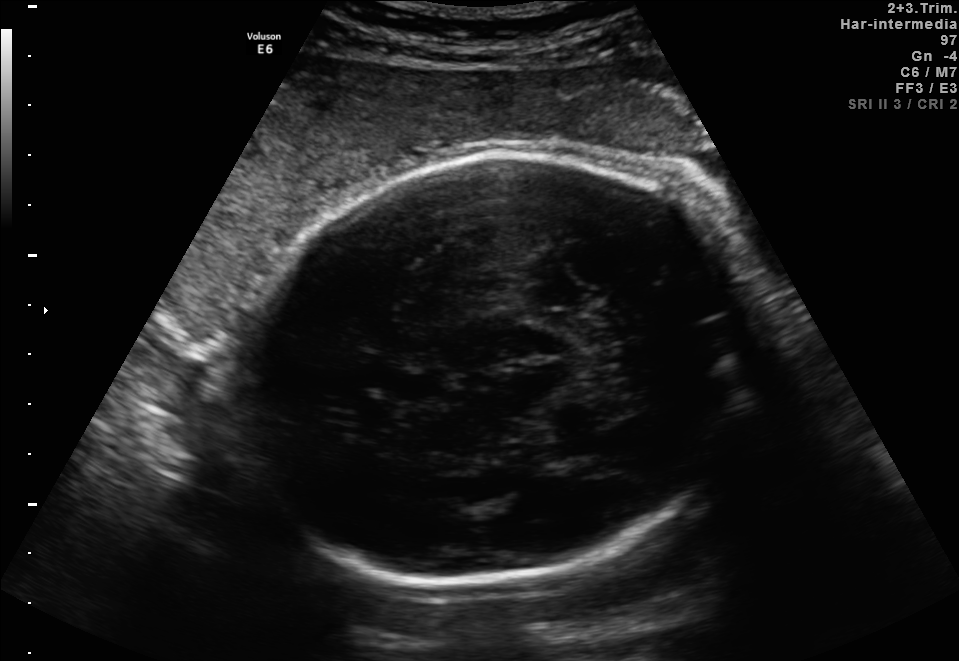
In this fetal brain, trans-thalamic plane, give the bounding box of the fetal head.

[227,151,756,584]